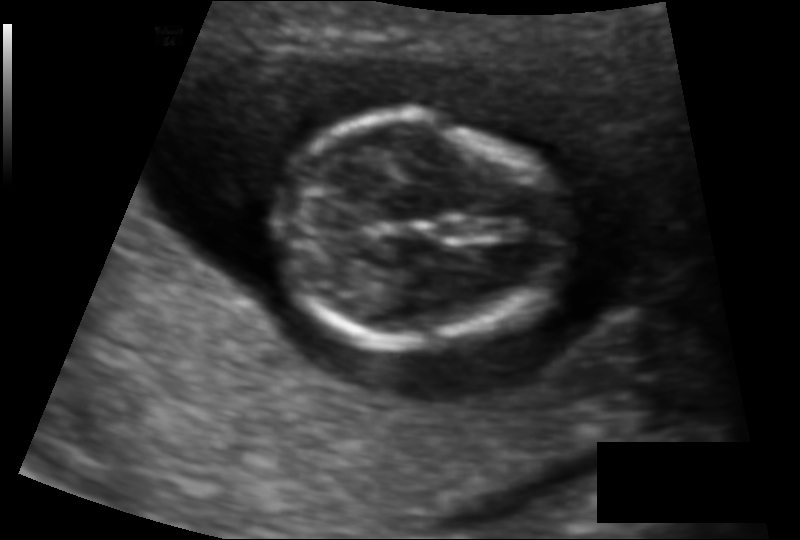
Estimate the fetal head circumference from this 2D ultrasound.

Head circumference: 82.3 mm (image width 76.6 mm).